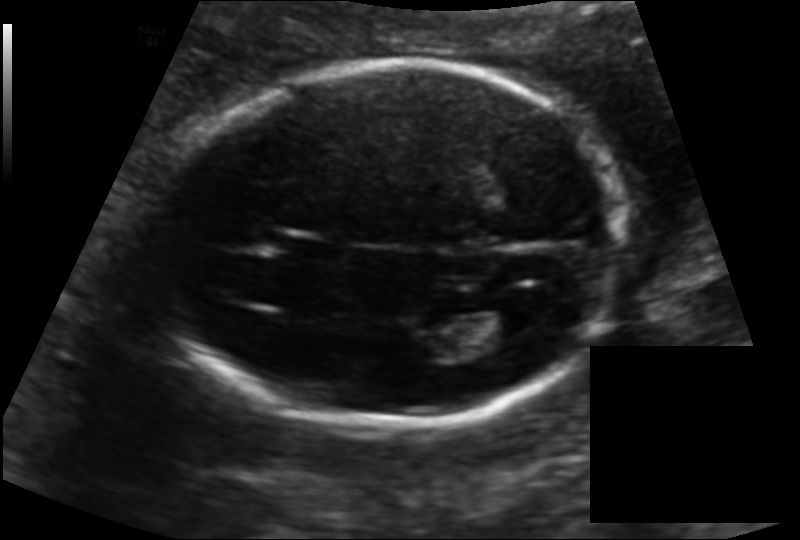
Fetal head ultrasound. Image width: 110.8 mm. Where is the lateral ventricle?

Lateral ventricle bounding box: [457,287,544,352]